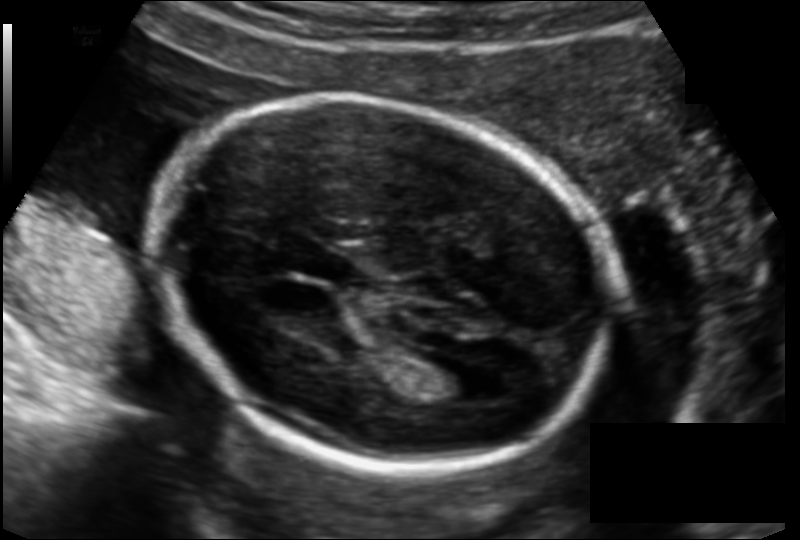
Fetal head ultrasound. Image width: 107.7 mm. Locate the lateral ventricle.

Lateral ventricle: [418,359,487,406]